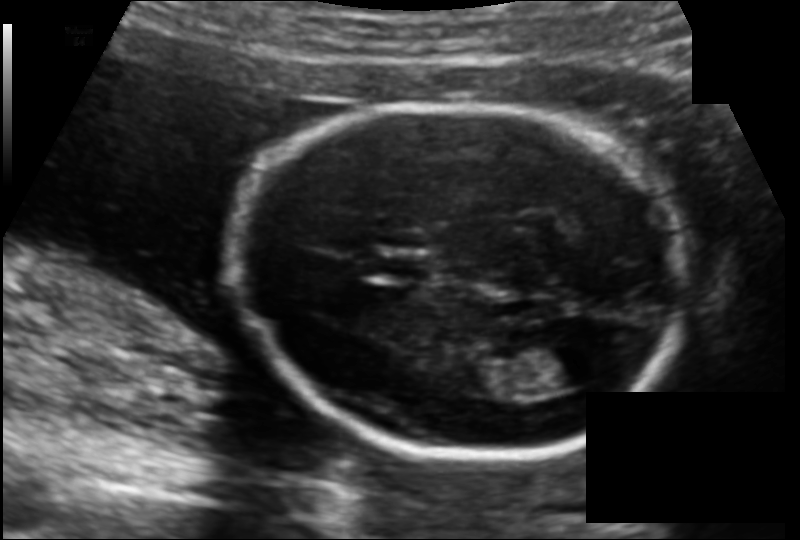
In this fetal head ultrasound, give the bounding box of the lateral ventricle. Image width: 100.4 mm.

[539,339,606,393]